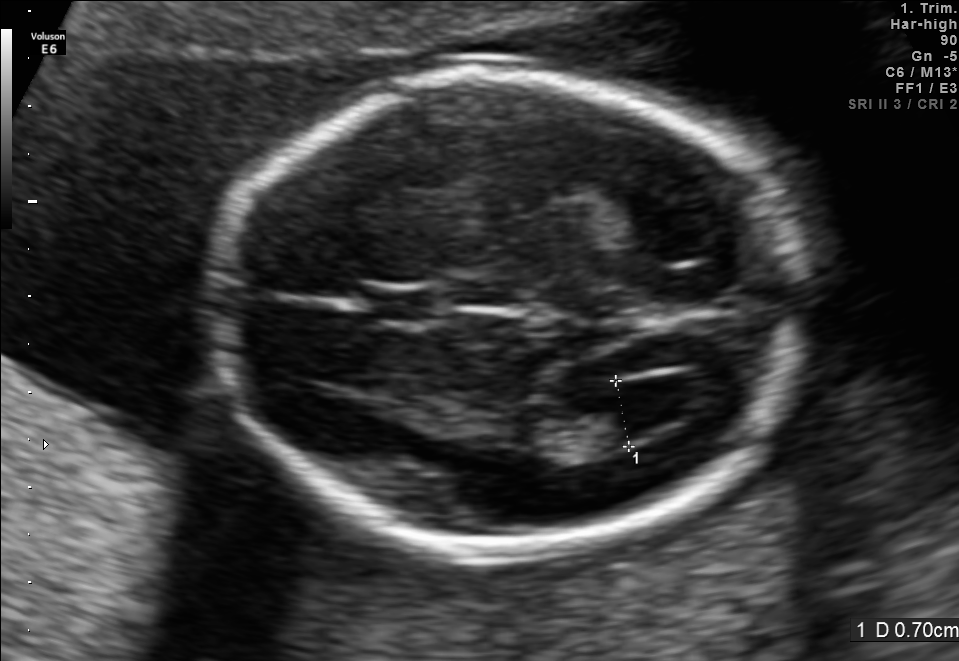
Fetal brain, trans-ventricular plane. Locate the fetal head and, if visible, the cavum septum pellucidum (CSP) and lateral ventricle (LV). Give bounding boxes as [x1,y1,x2,y2].

Head: [197,56,830,569]
CSP: [367,289,434,320]
Lateral ventricle: [597,371,701,440]